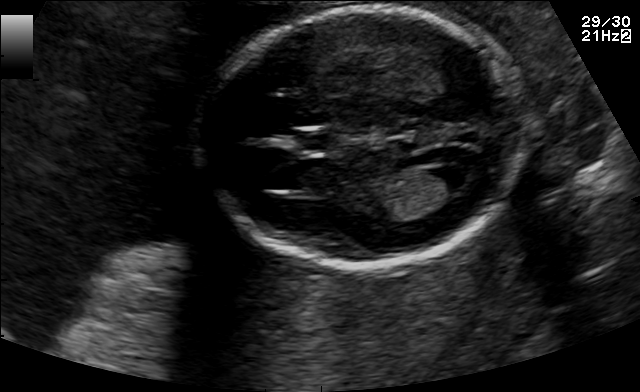
Fetal brain, trans-ventricular plane. Where is the cavum septum pellucidum?

CSP bounding box: [296,131,329,149]